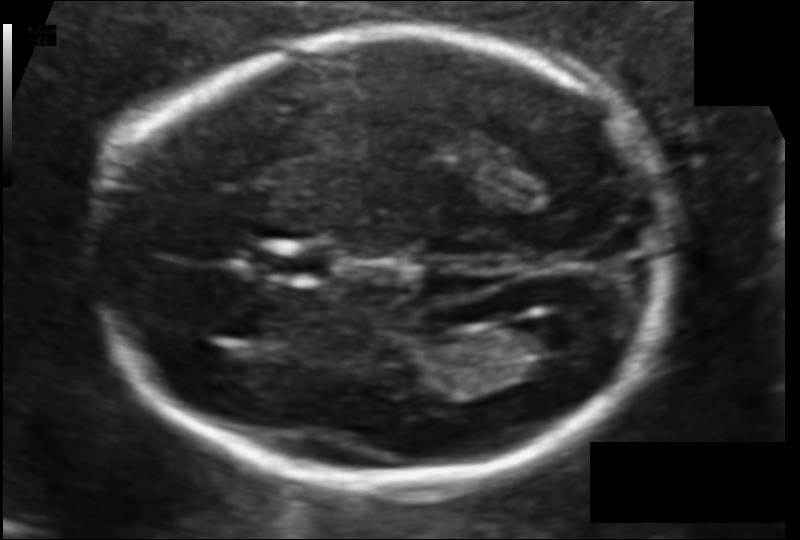
Estimate the fetal head circumference from this 2D ultrasound.

Head circumference: 176.7 mm (image width 85.0 mm).